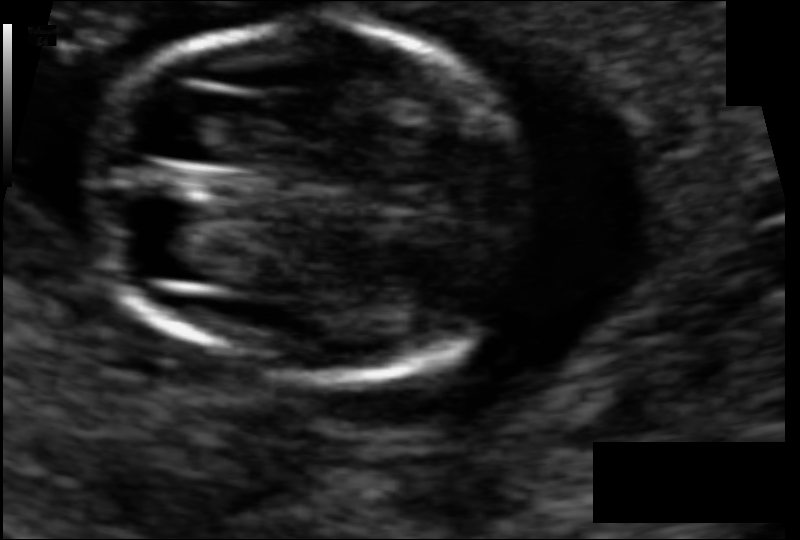
Estimate the fetal head circumference from this 2D ultrasound.

Head circumference: 79.9 mm (image width 48.6 mm).